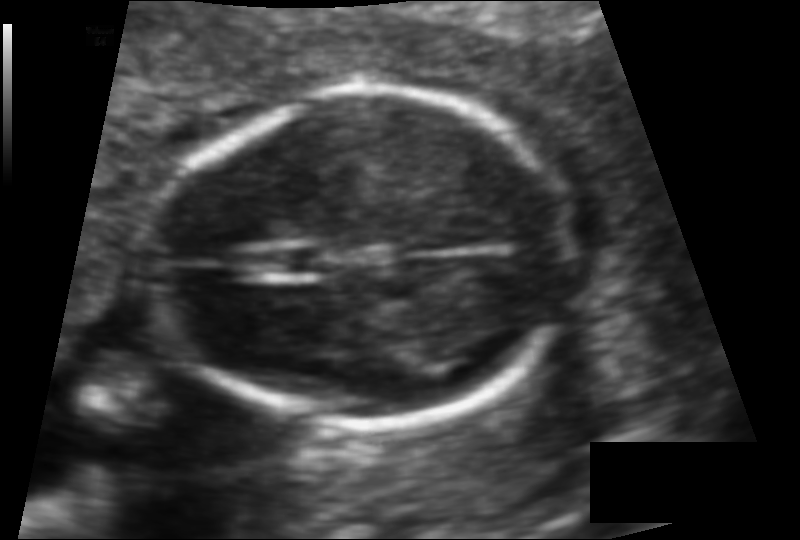
Fetal head ultrasound. Image width: 75.5 mm. Where is the fetal head?

Head bounding box: [163,91,562,426]